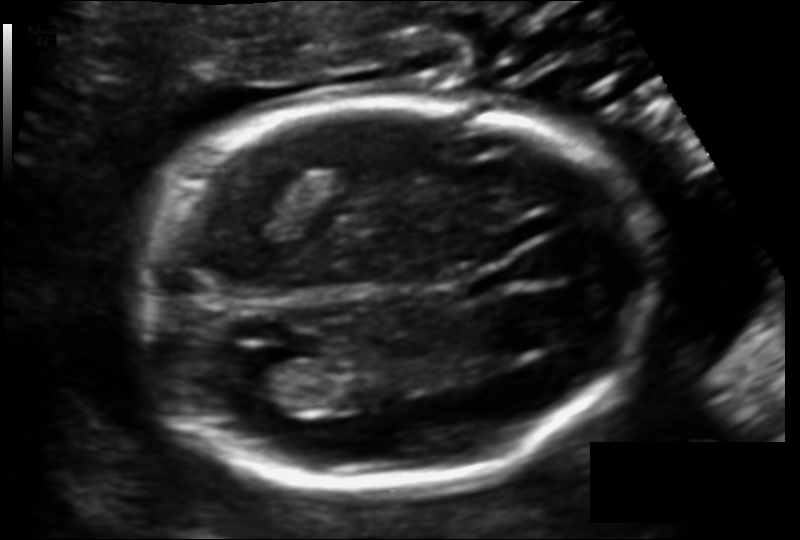
Estimate the fetal head circumference from this 2D ultrasound. Image width: 97.3 mm.

Head circumference: 180.5 mm.